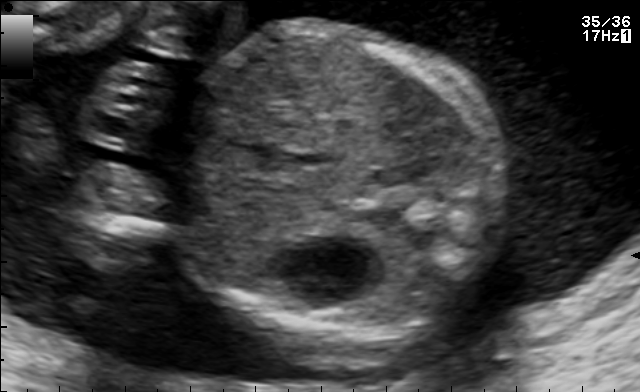
This is a 2D ultrasound frame. Does it show fetal abdomen, fetal brain, fetal femur, fetal thorax, maternal cervix, or other? If it's fetal brain and one of the three standard brain planes (trans-thalamic, trans-cerebellum, trans-ventricular), name which.

Fetal abdomen